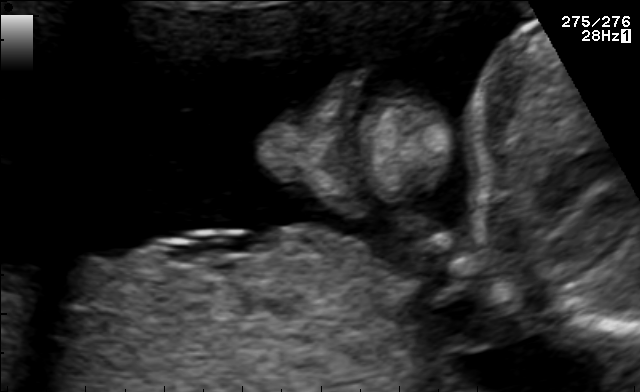
This is a 2D ultrasound frame. Does it show fetal abdomen, fetal brain, fetal femur, fetal thorax, maternal cervix, or other? If it's fetal brain and one of the three standard brain planes (trans-thalamic, trans-cerebellum, trans-ventricular), name which.

Other